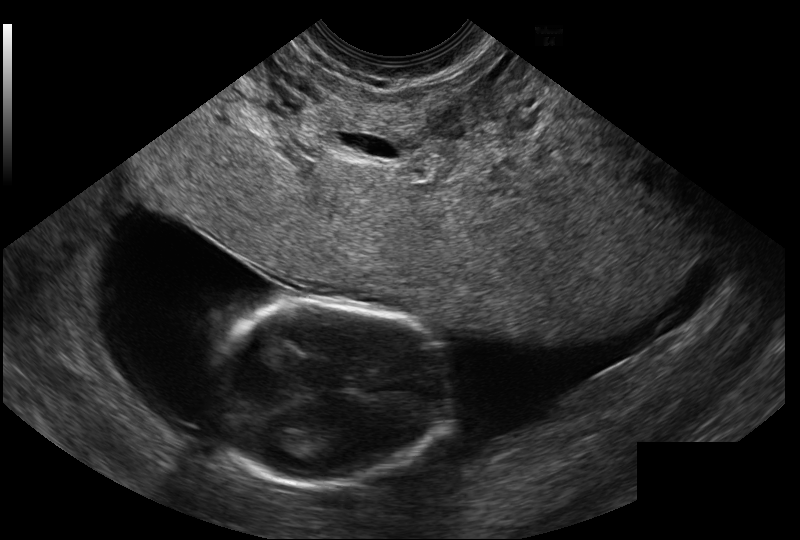
Estimate the fetal head circumference from this 2D ultrasound.

Head circumference: 80.3 mm (image width 91.4 mm).